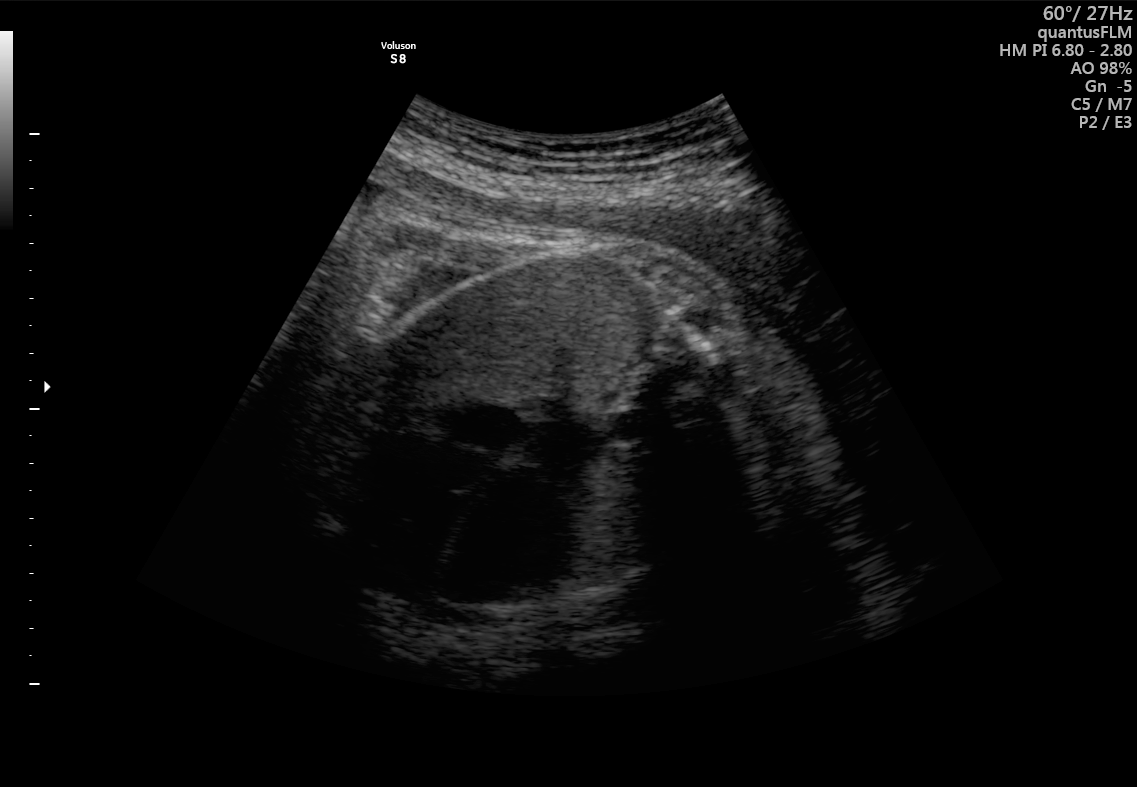
Classify this ultrasound image as one of these — fetal abdomen, fetal brain, fetal femur, fetal thorax, maternal cervix, or other. If it's fetal brain and one of the three standard brain planes (trans-thalamic, trans-cerebellum, trans-ventricular), name which.

Fetal thorax